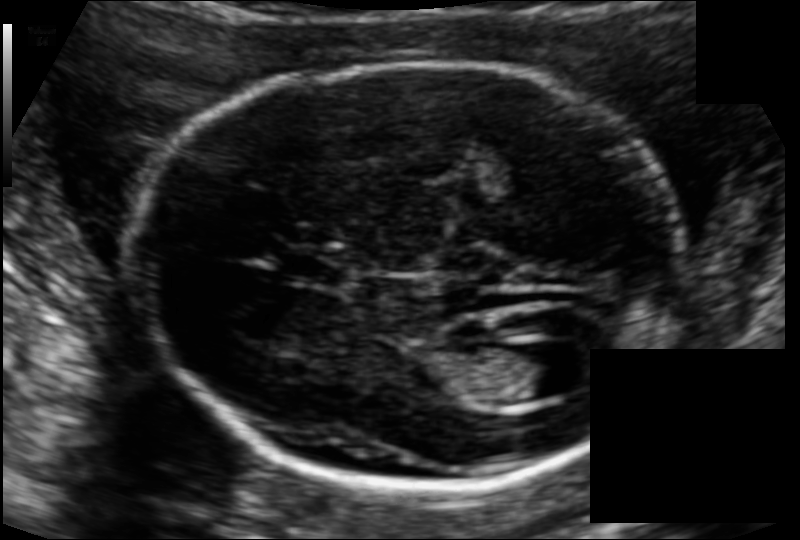
Measure the fetal head circumference shown in this ultrasound image. Image width: 88.5 mm.

Head circumference: 175.2 mm.